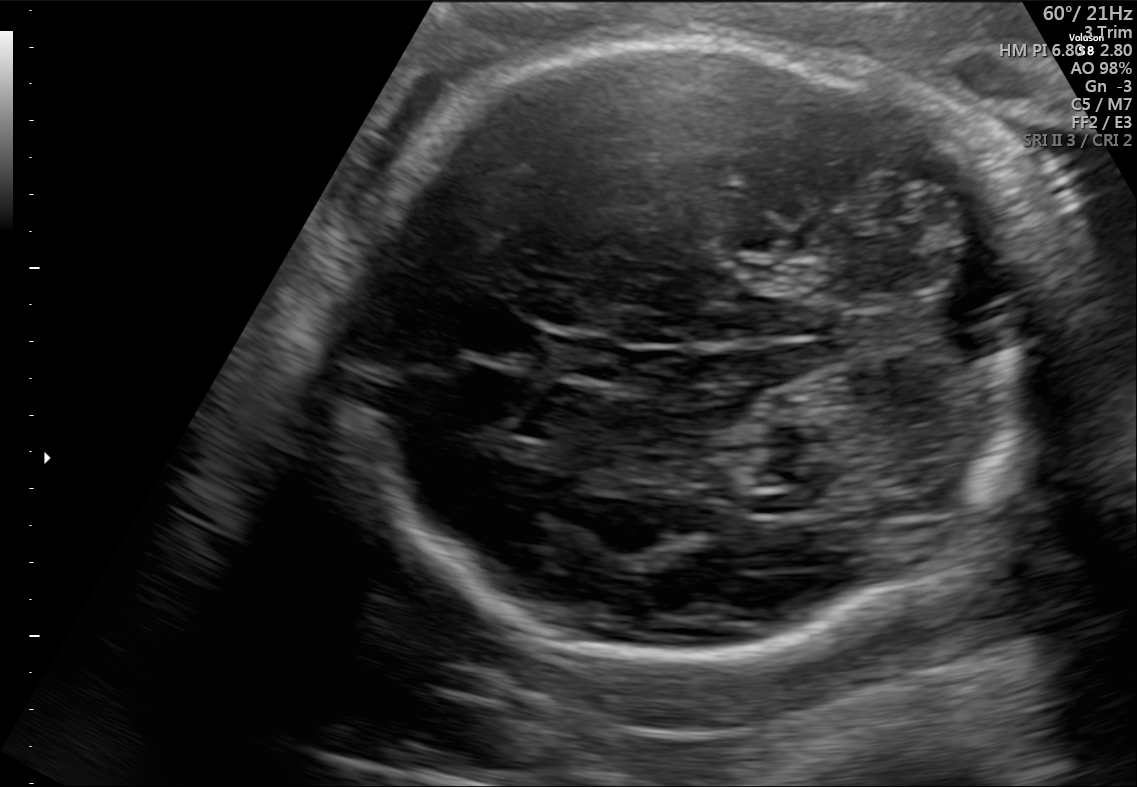
Which standard ultrasound plane is shown: fetal abdomen, fetal brain, fetal femur, fetal thorax, maternal cervix, or other? If it's fetal brain and one of the three standard brain planes (trans-thalamic, trans-cerebellum, trans-ventricular), name which.

Fetal brain (trans-cerebellum plane)